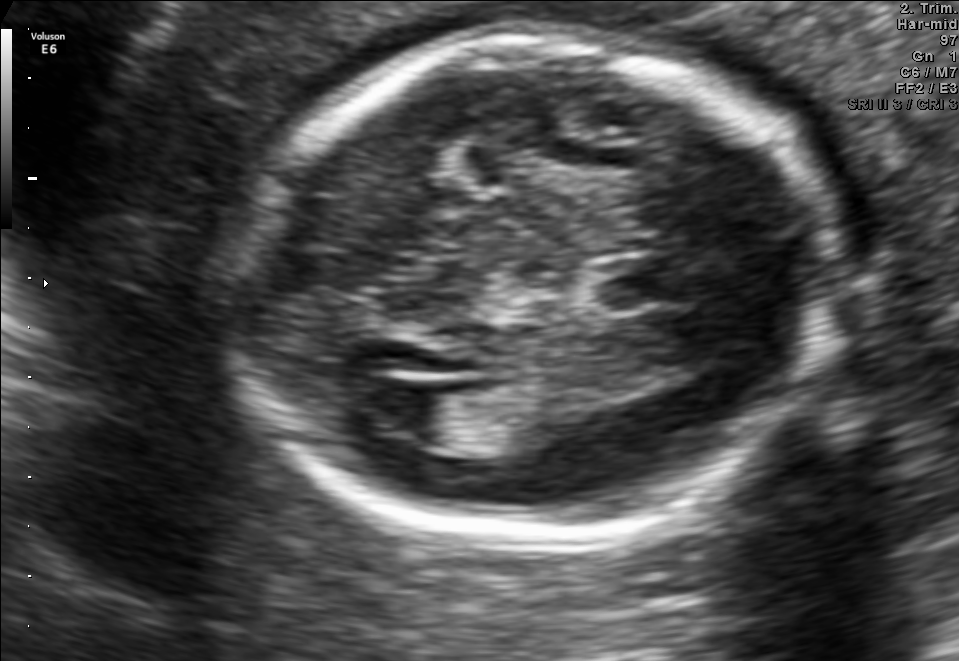
Fetal brain, trans-ventricular plane. Locate the fetal head.

Head: [222,23,859,550]